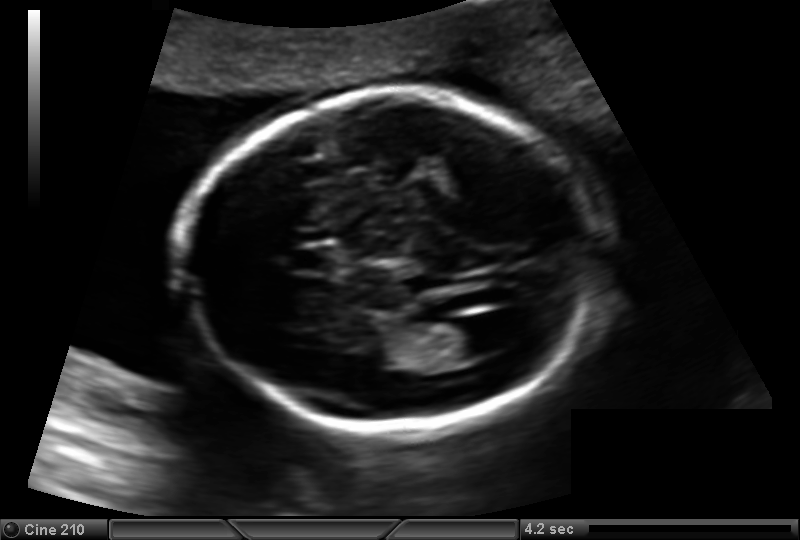
Estimate the fetal head circumference from this 2D ultrasound. Image width: 109.7 mm.

Head circumference: 168.1 mm.